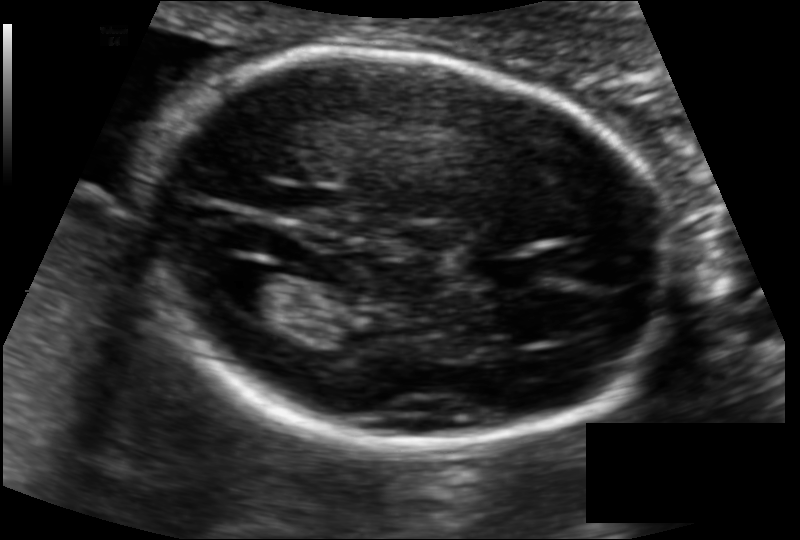
Fetal head ultrasound. Image width: 88.0 mm. Locate the fetal head and, if visible, the cavum septum pellucidum (CSP) and lateral ventricle (LV). Give bounding boxes as [x1,y1,x2,y2].

Head: [137,55,678,451]
Lateral ventricle: [219,263,301,326]